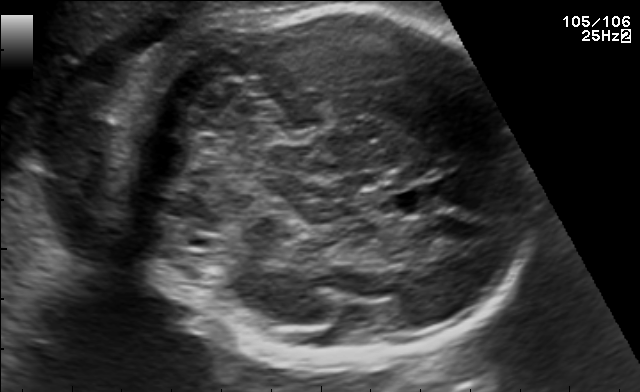
Fetal brain, trans-cerebellum plane. Where is the fetal head?

Head bounding box: [135,5,519,371]